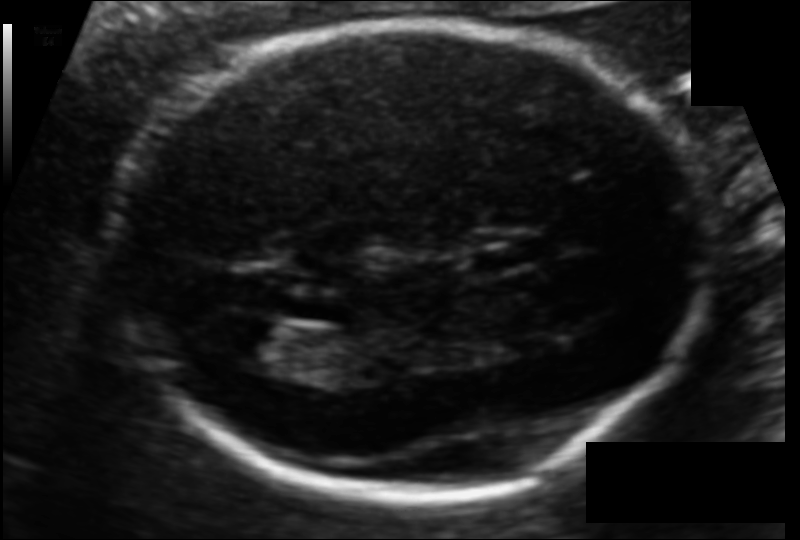
In this fetal head ultrasound, give the bounding box of the lateral ventricle. Image width: 85.1 mm.

[210,312,305,379]